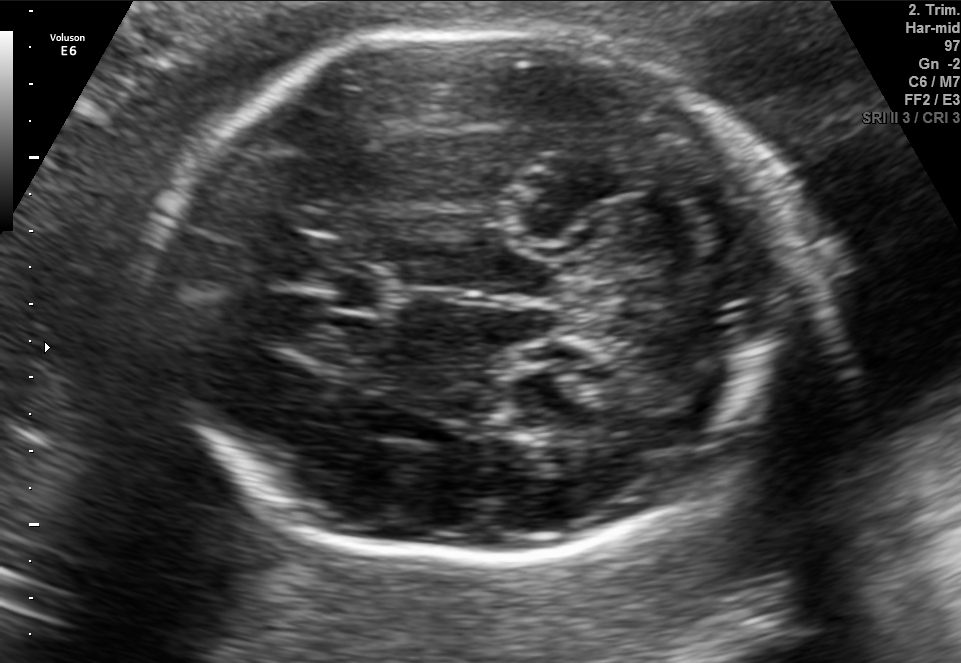
Fetal brain, trans-cerebellum plane. Locate the fetal head.

Head: [163,33,784,564]